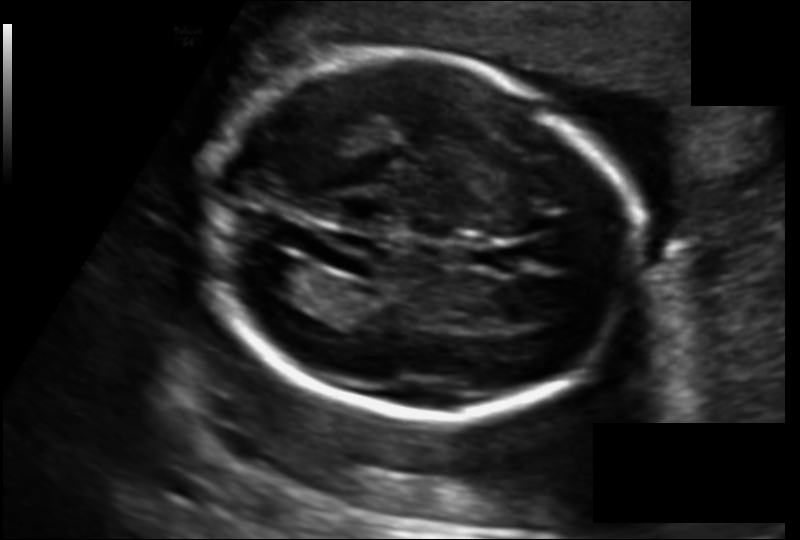
Fetal head ultrasound. Image width: 107.9 mm. Locate the fetal head.

Head: [203,51,632,418]